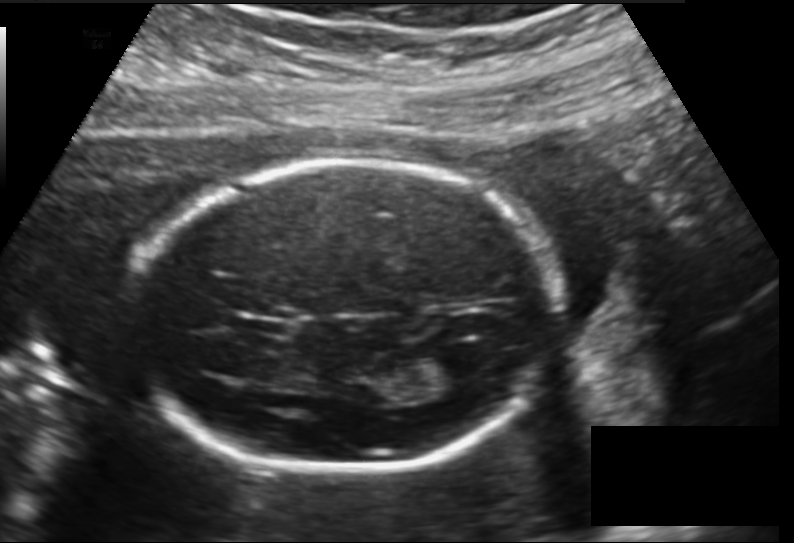
Fetal head ultrasound. Image width: 124.7 mm. Locate the fetal head and, if visible, the cavum septum pellucidum (CSP) and lateral ventricle (LV). Give bounding boxes as [x1,y1,x2,y2].

Head: [130,160,556,472]
CSP: [243,316,287,338]
Lateral ventricle: [417,344,476,390]